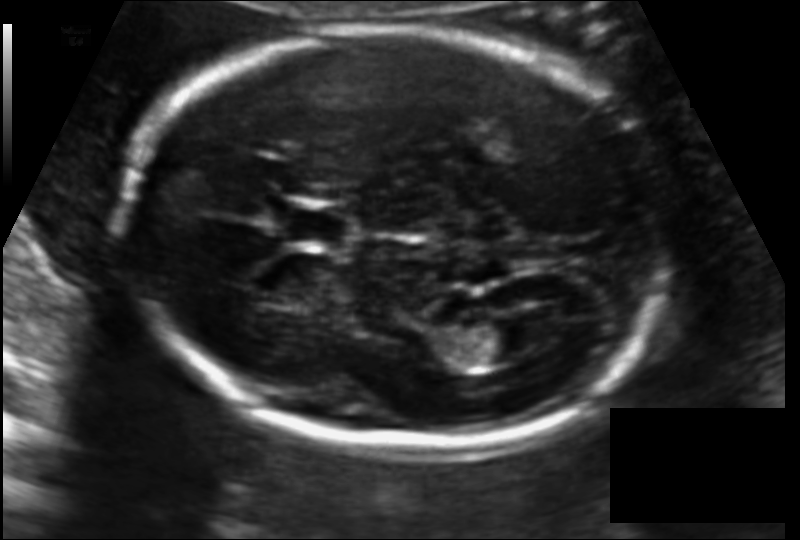
In this fetal head ultrasound, give the bounding box of the cavum septum pellucidum. Image width: 95.2 mm.

[275,200,355,252]